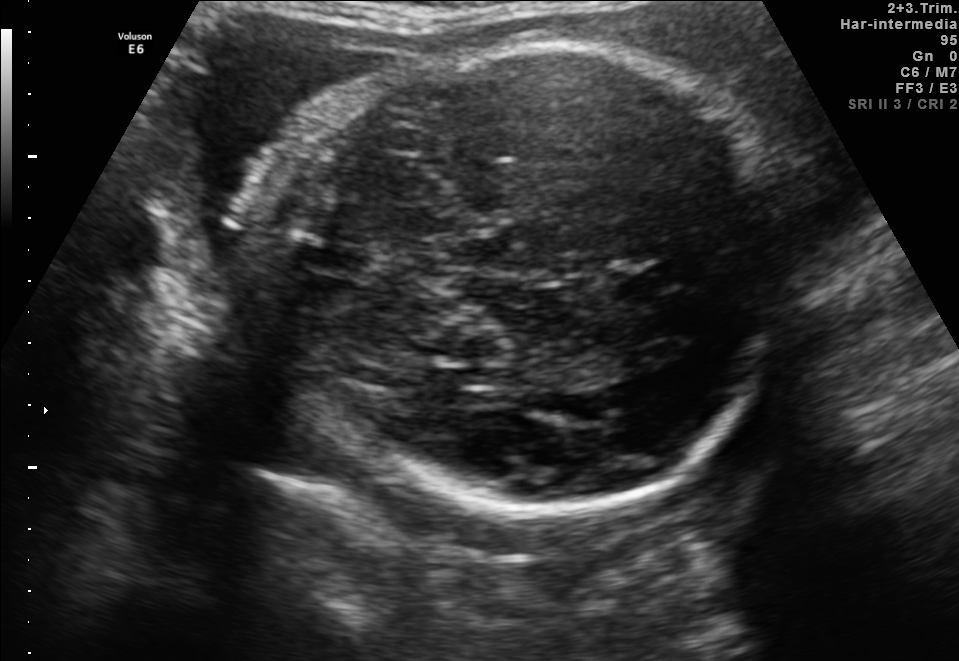
Fetal brain, trans-thalamic plane. Where is the fetal head?

Head bounding box: [273,38,782,529]